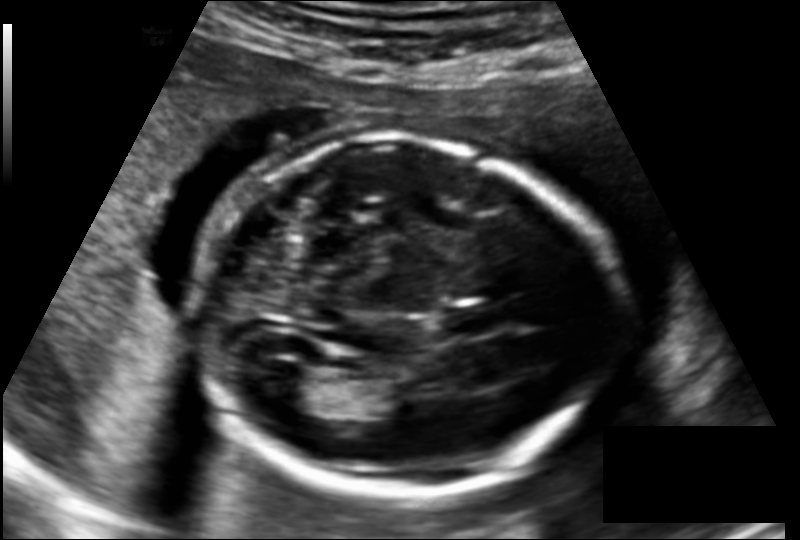
Fetal head ultrasound. Image width: 115.9 mm. Where is the cavum septum pellucidum?

CSP bounding box: [439,302,504,341]